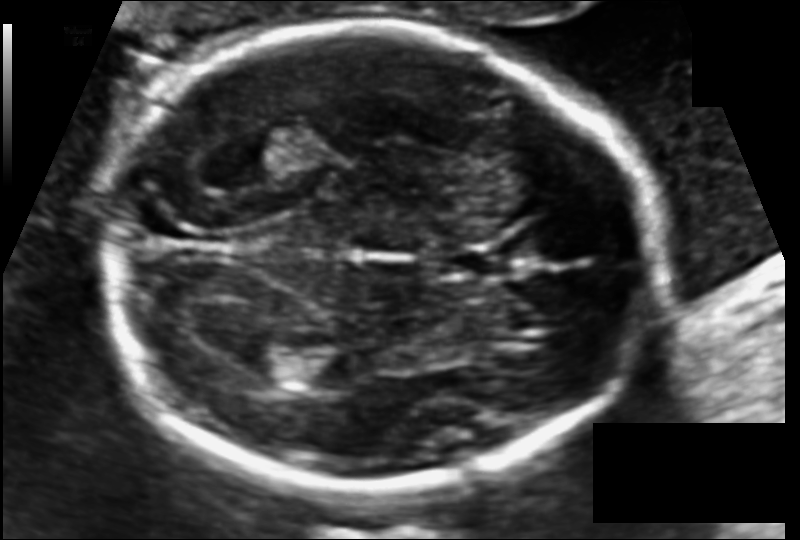
Fetal head ultrasound. Image width: 87.7 mm. Where is the lateral ventricle?

Lateral ventricle bounding box: [242,348,309,386]